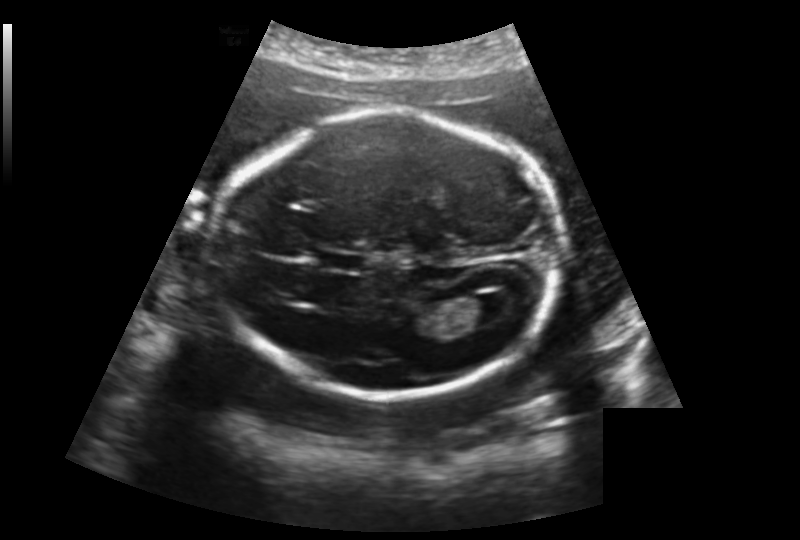
In this fetal head ultrasound, give bounding boxes for the head outline, cavum septum pellucidum (CSP), and lateral ventricle (LV), where visible. Image width: 150.3 mm.

Head: [214,114,563,394]
CSP: [315,248,368,276]
Lateral ventricle: [462,289,520,330]